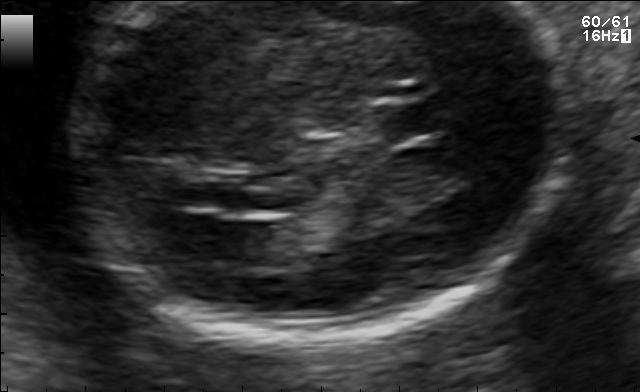
Fetal brain, trans-ventricular plane. Locate the lateral ventricle.

Lateral ventricle: [188,222,273,265]